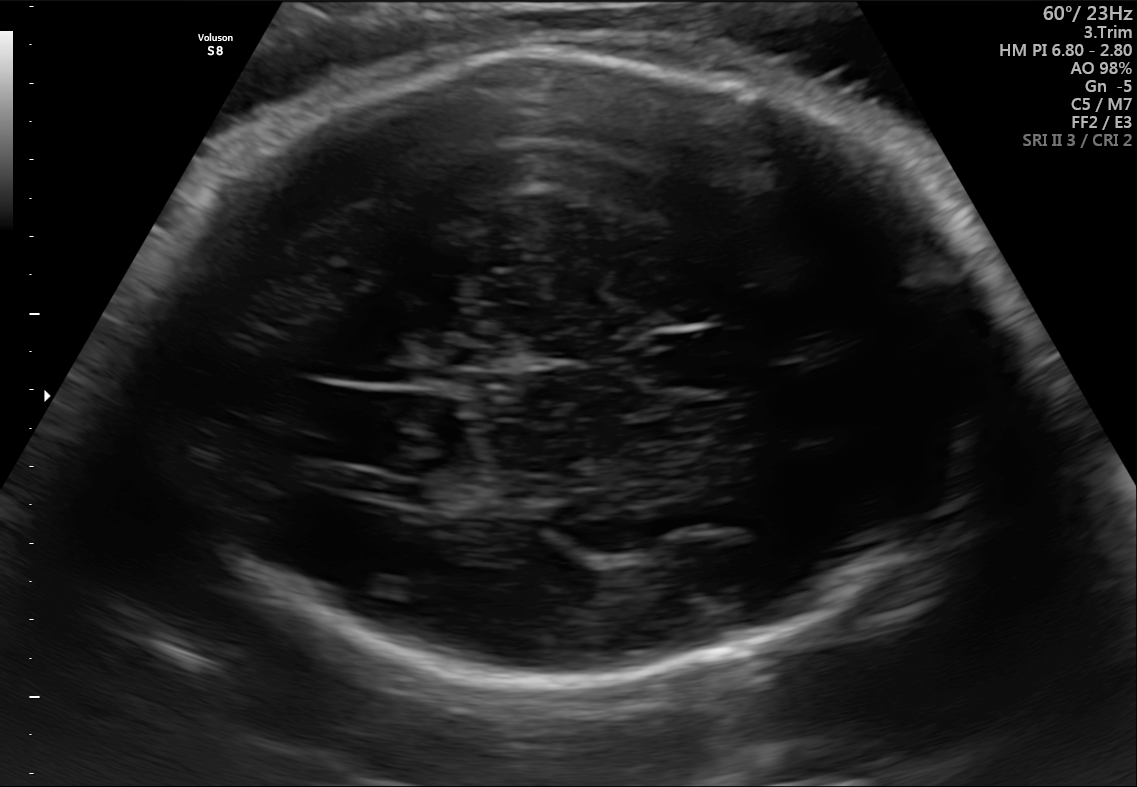
Fetal brain, trans-thalamic plane. Locate the fetal head.

Head: [158,51,989,676]